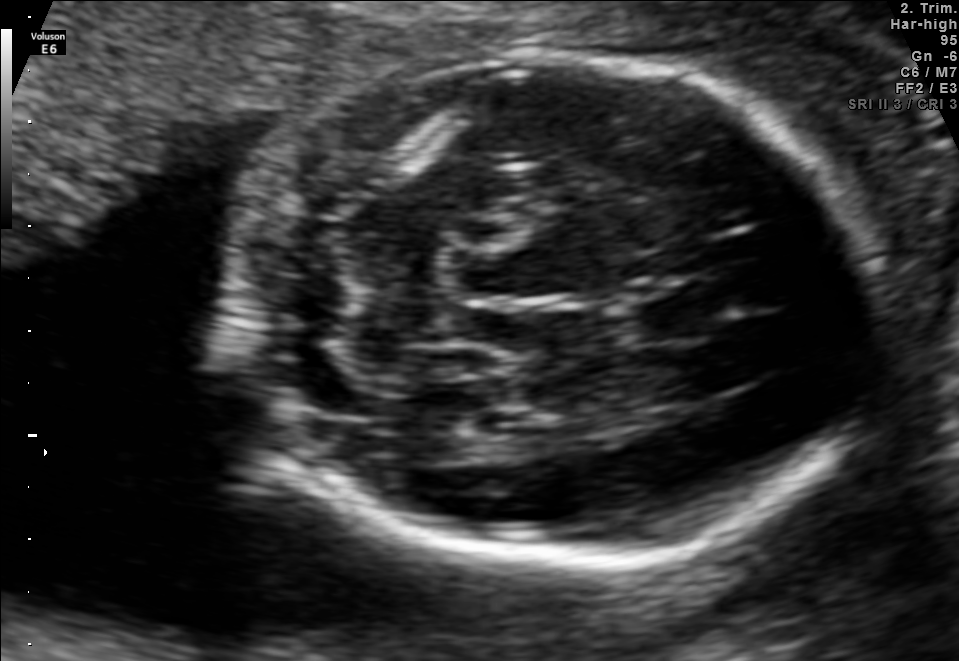
Fetal brain, trans-cerebellum plane. Locate the cavum septum pellucidum.

CSP: [633,278,725,350]